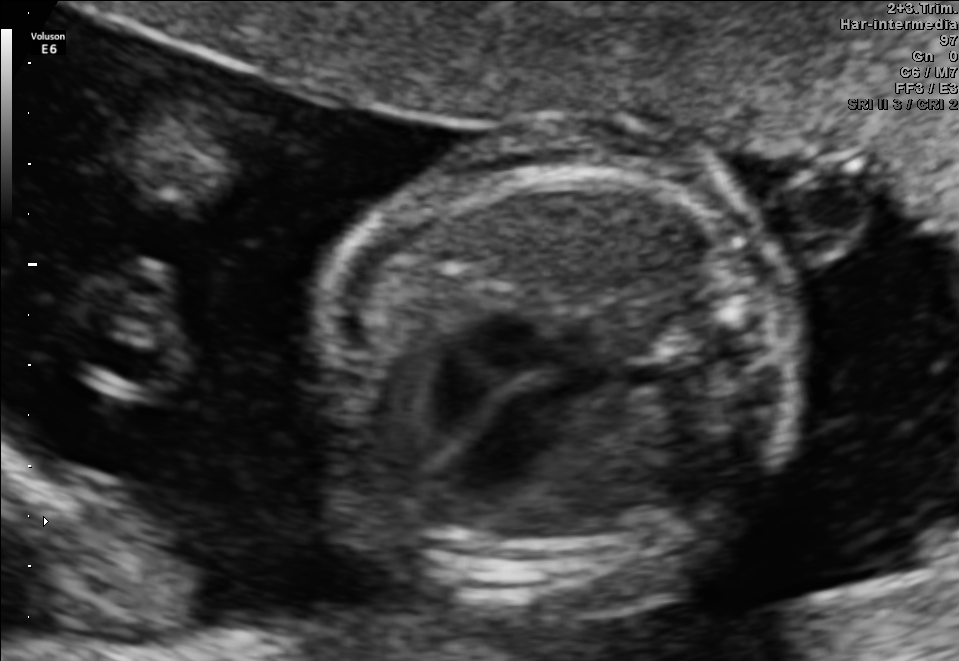
Identify the standard plane in this ultrasound image: fetal abdomen, fetal brain, fetal femur, fetal thorax, maternal cervix, or other. If it's fetal brain and one of the three standard brain planes (trans-thalamic, trans-cerebellum, trans-ventricular), name which.

Fetal thorax